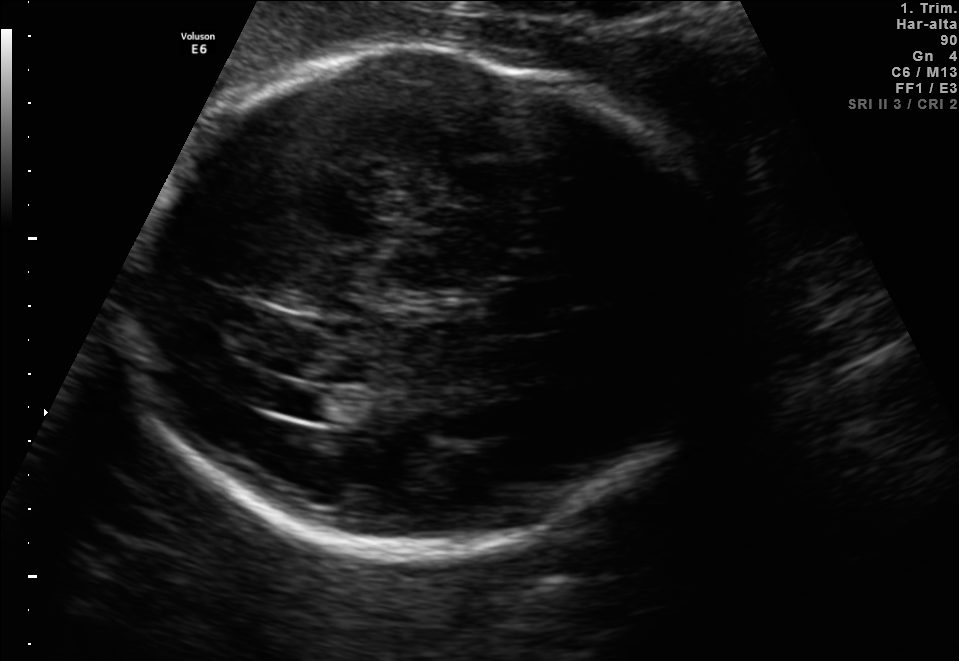
Identify the standard plane in this ultrasound image: fetal abdomen, fetal brain, fetal femur, fetal thorax, maternal cervix, or other. If it's fetal brain and one of the three standard brain planes (trans-thalamic, trans-cerebellum, trans-ventricular), name which.

Fetal brain (trans-ventricular plane)